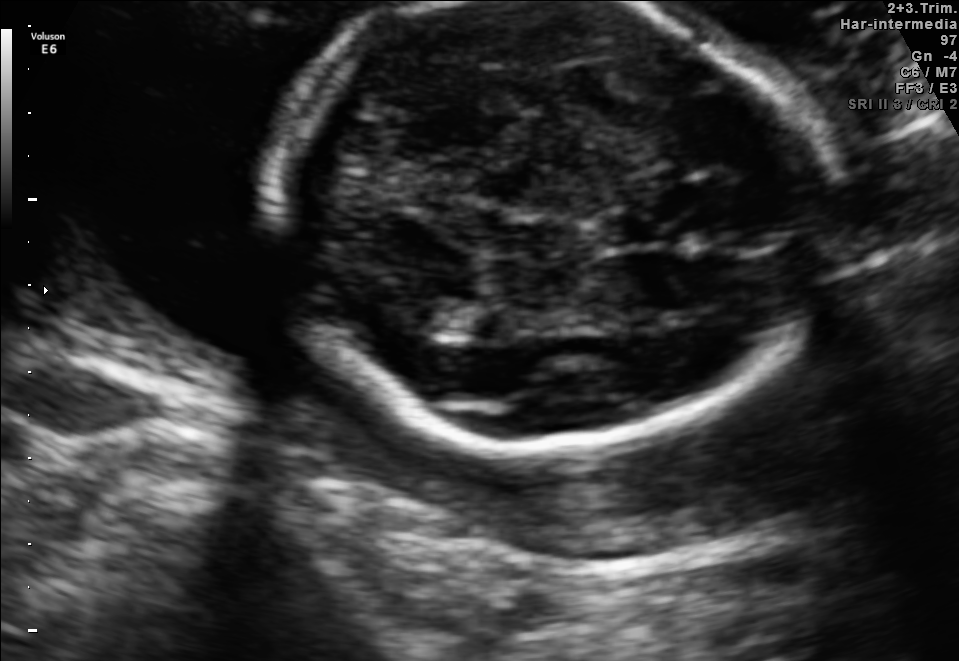
Fetal brain, trans-thalamic plane. Give [x1,y1,x2,y2] bounding boxes for each visible structure among: fetal head, CSP, LV.

Head: [263,2,828,447]
CSP: [596,211,658,249]
Lateral ventricle: [431,307,503,339]